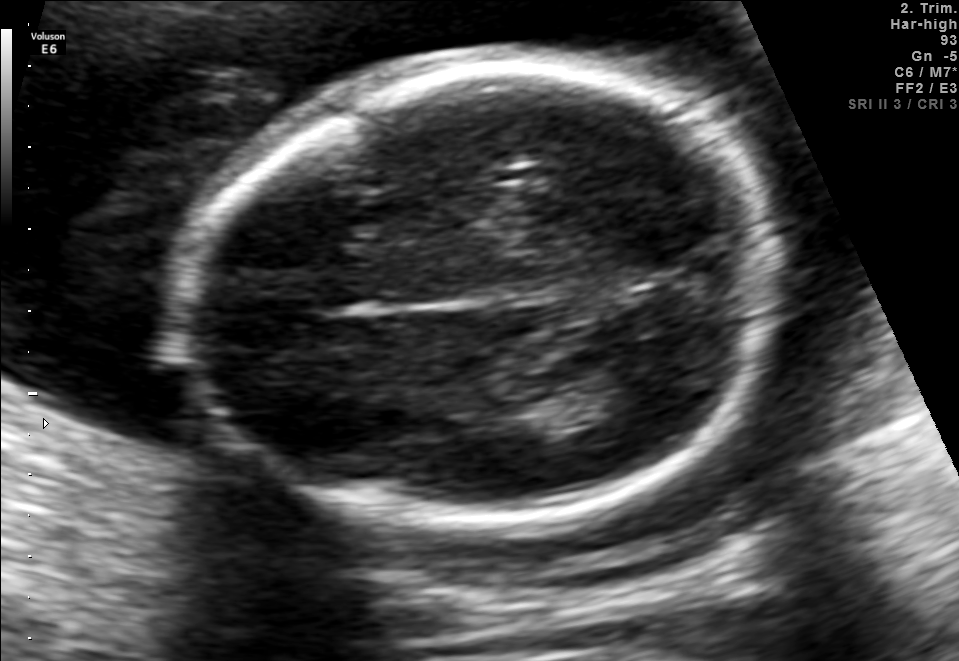
In this fetal brain, trans-thalamic plane, give the bounding box of the lateral ventricle.

[565,359,661,427]